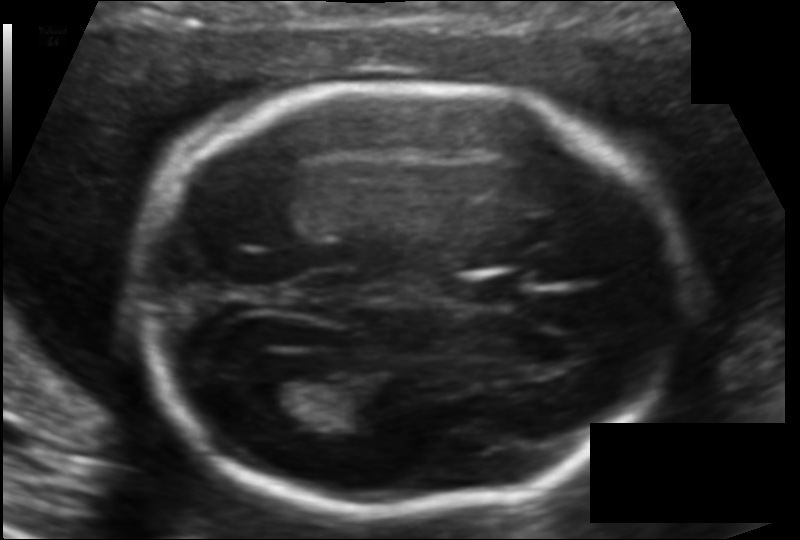
In this fetal head ultrasound, give the bounding box of the fetal head. Image width: 94.1 mm.

[135,82,675,509]